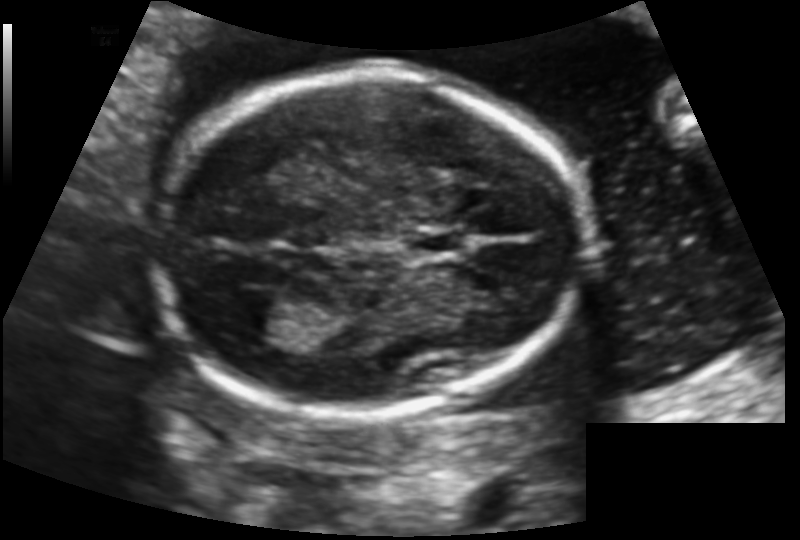
What is the fetal head circumference? Image width is 103.6 mm.

163.3 mm